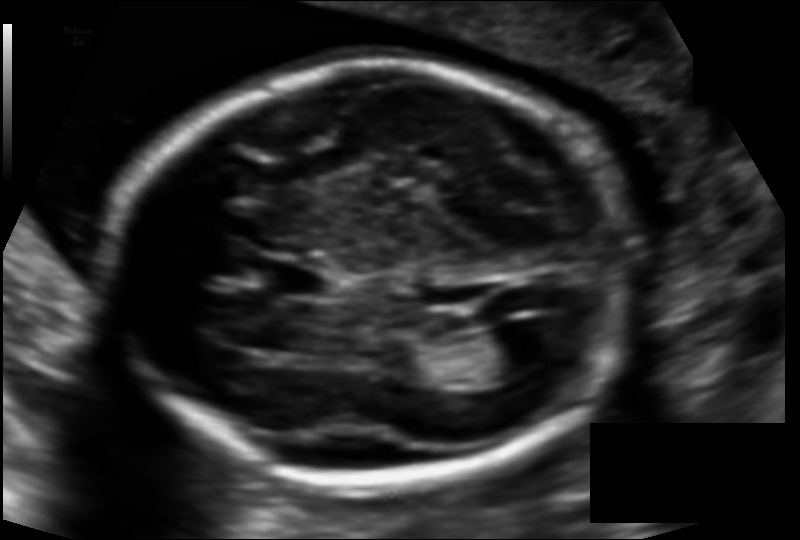
Estimate the fetal head circumference from this 2D ultrasound. Image width: 96.7 mm.

Head circumference: 184.4 mm.